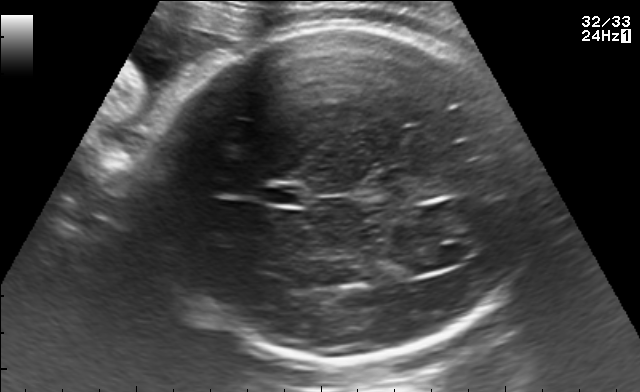
In this fetal brain, trans-ventricular plane, give bounding boxes for the head outline, cavum septum pellucidum (CSP), and lateral ventricle (LV), where visible.

Head: [143,21,537,370]
CSP: [269,186,303,204]
Lateral ventricle: [408,245,459,276]